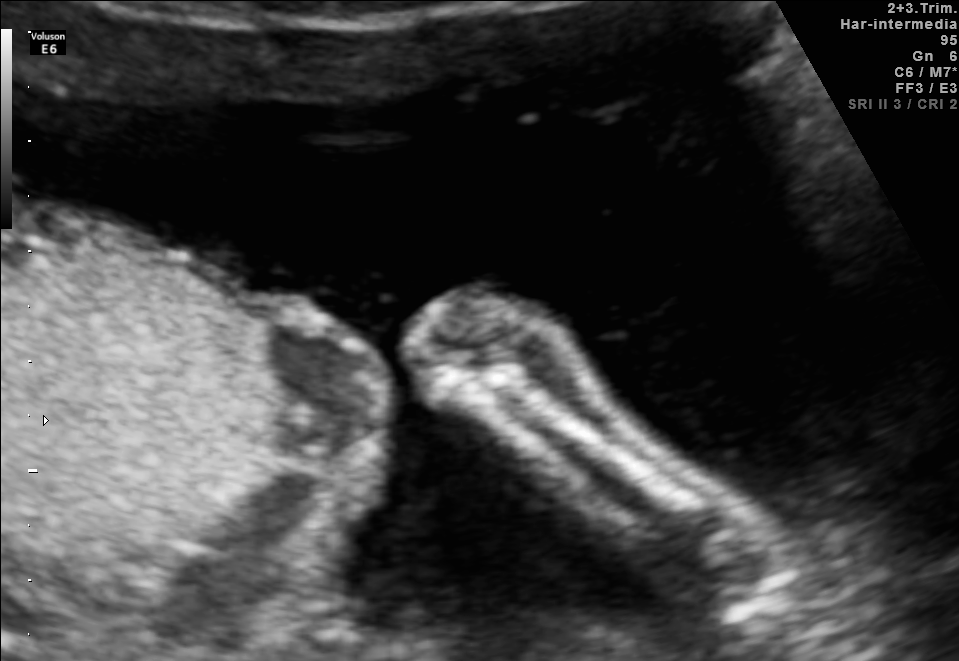
Identify the standard plane in this ultrasound image: fetal abdomen, fetal brain, fetal femur, fetal thorax, maternal cervix, or other. If it's fetal brain and one of the three standard brain planes (trans-thalamic, trans-cerebellum, trans-ventricular), name which.

Other